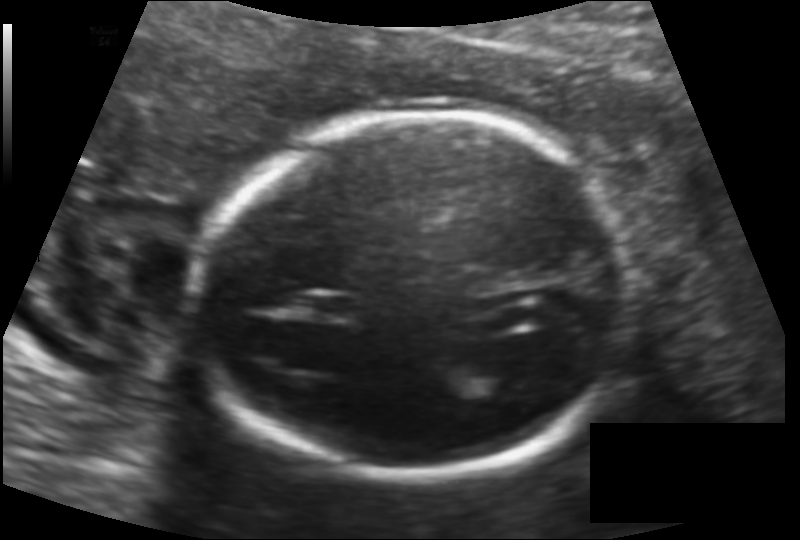
Fetal head ultrasound. Image width: 104.4 mm. Locate the fetal head and, if visible, the cavum septum pellucidum (CSP) and lateral ventricle (LV). Give bounding boxes as [x1,y1,x2,y2].

Head: [198,115,631,474]
CSP: [304,292,357,320]